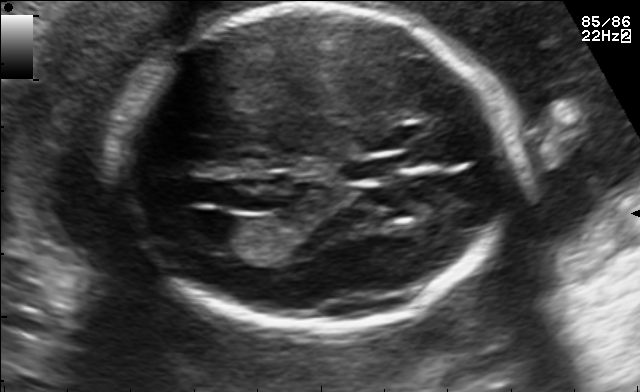
Fetal brain, trans-ventricular plane. Where is the cavum septum pellucidum?

CSP bounding box: [338,149,420,186]